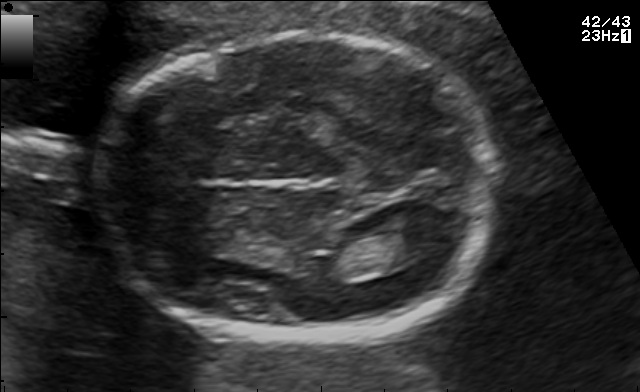
In this fetal brain, trans-thalamic plane, give the bounding box of the fetal head.

[98,35,497,339]